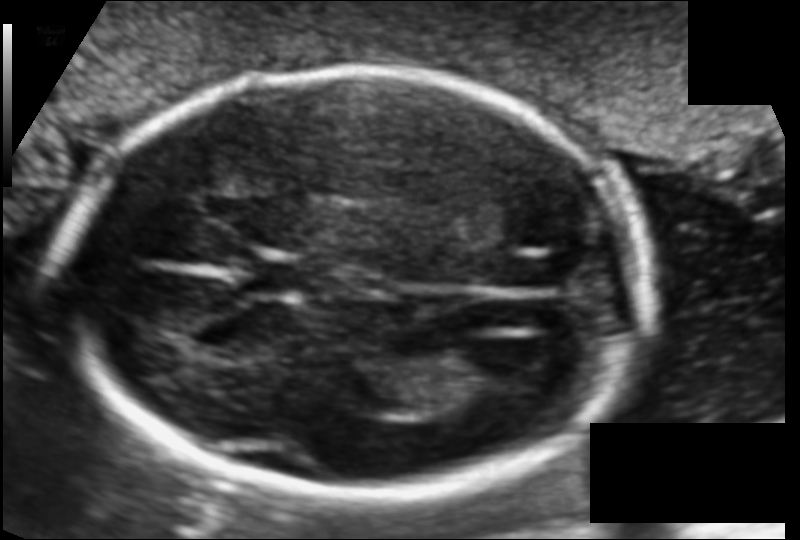
In this fetal head ultrasound, give the bounding box of the lateral ventricle. Image width: 87.9 mm.

[458,340,548,389]